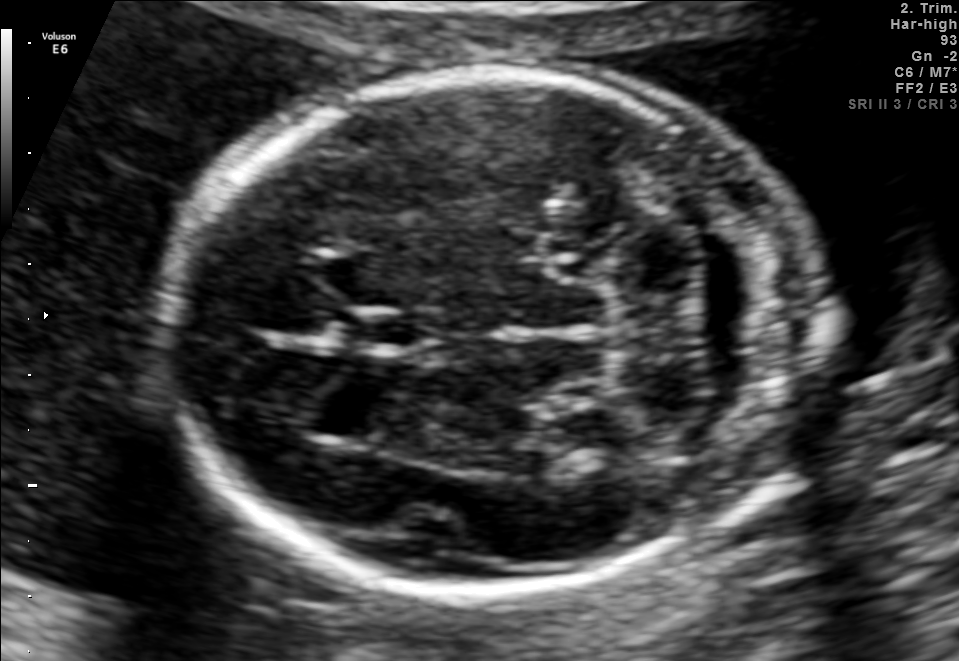
In this fetal brain, trans-cerebellum plane, give bounding boxes for the head outline, cavum septum pellucidum (CSP), and lateral ventricle (LV), where visible.

Head: [167,74,818,595]
CSP: [342,311,429,350]